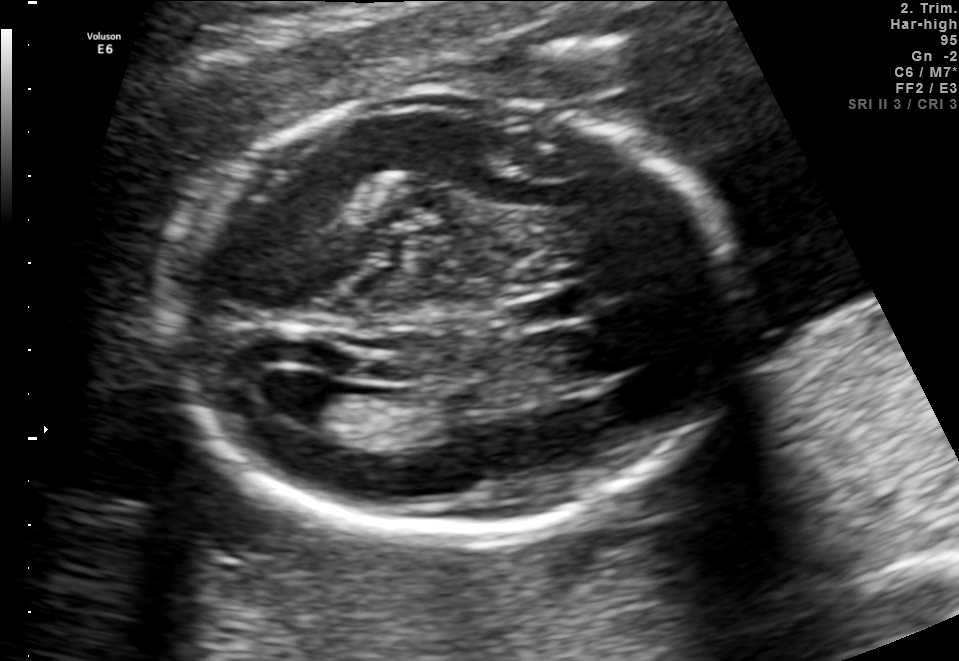
Fetal brain, trans-ventricular plane. Where is the lateral ventricle?

Lateral ventricle bounding box: [244,359,346,435]